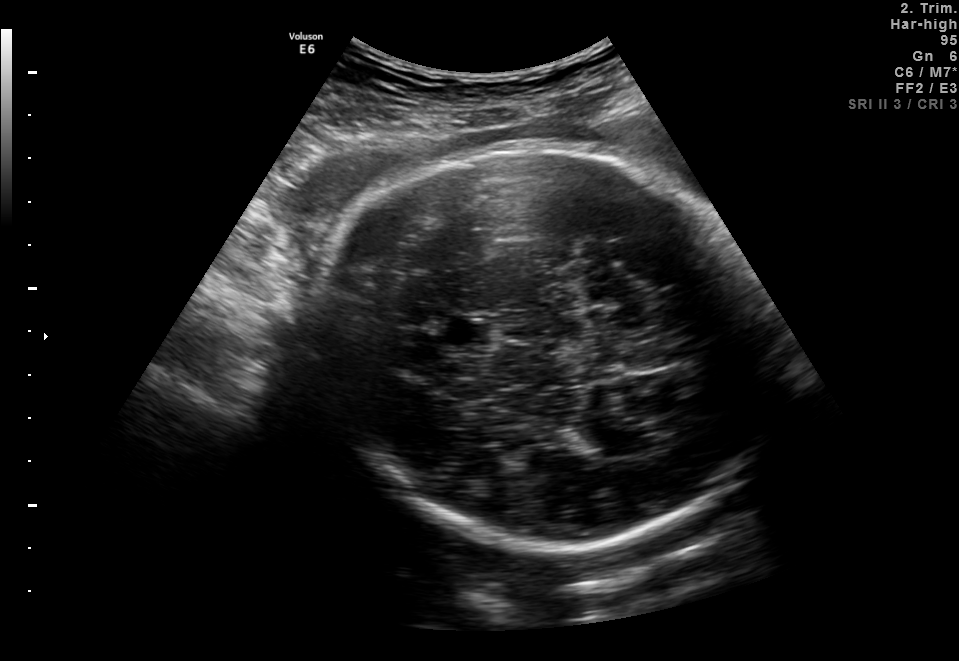
Fetal brain, trans-thalamic plane. Give [x1,y1,x2,y2] bounding boxes for each visible structure among: fetal head, CSP, LV.

Head: [313,139,764,556]
CSP: [444,318,492,347]
Lateral ventricle: [563,421,624,454]